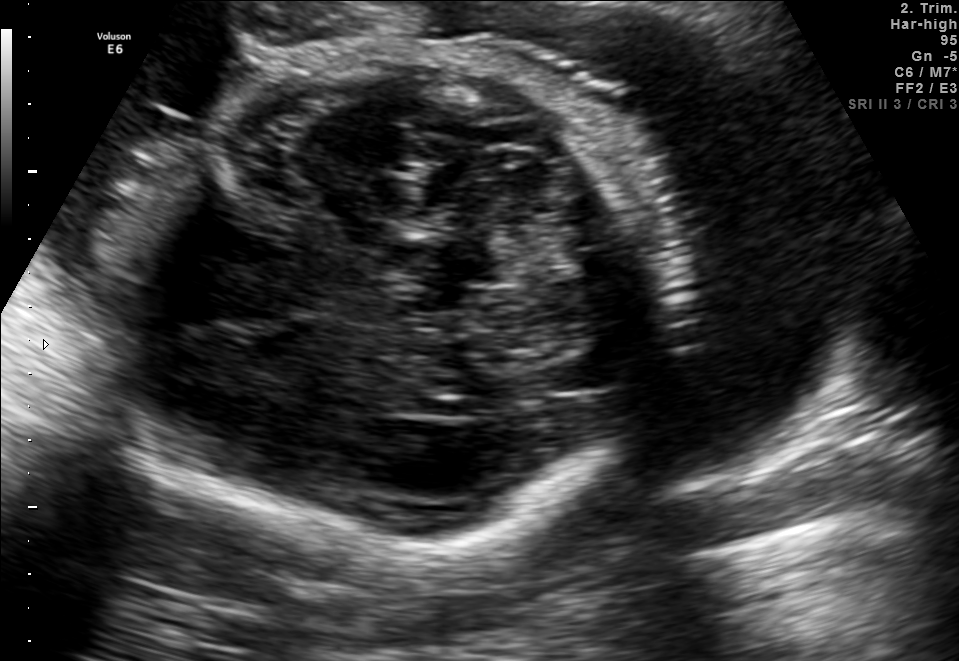
Fetal brain, trans-cerebellum plane. Locate the fetal head and, if visible, the cavum septum pellucidum (CSP) and lateral ventricle (LV). Give bounding boxes as [x1,y1,x2,y2].

Head: [116,41,669,560]